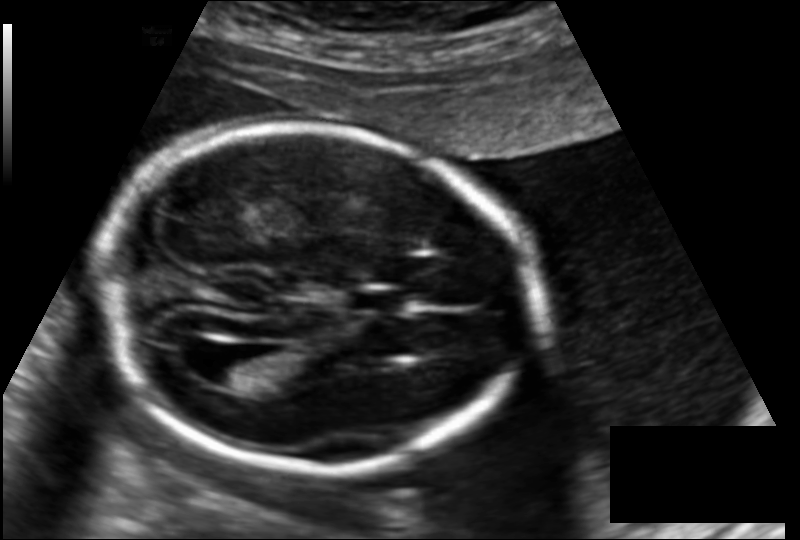
Fetal head ultrasound. Image width: 115.9 mm. Give [x1,y1,x2,y2] bounding boxes for each visible structure among: fetal head, CSP, LV.

Head: [96,126,536,470]
CSP: [346,286,409,314]
Lateral ventricle: [199,342,264,394]